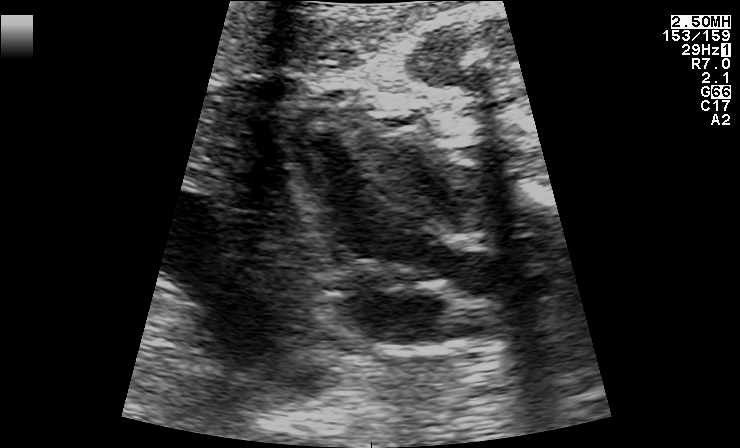
Classify this ultrasound image as one of these — fetal abdomen, fetal brain, fetal femur, fetal thorax, maternal cervix, or other. If it's fetal brain and one of the three standard brain planes (trans-thalamic, trans-cerebellum, trans-ventricular), name which.

Other